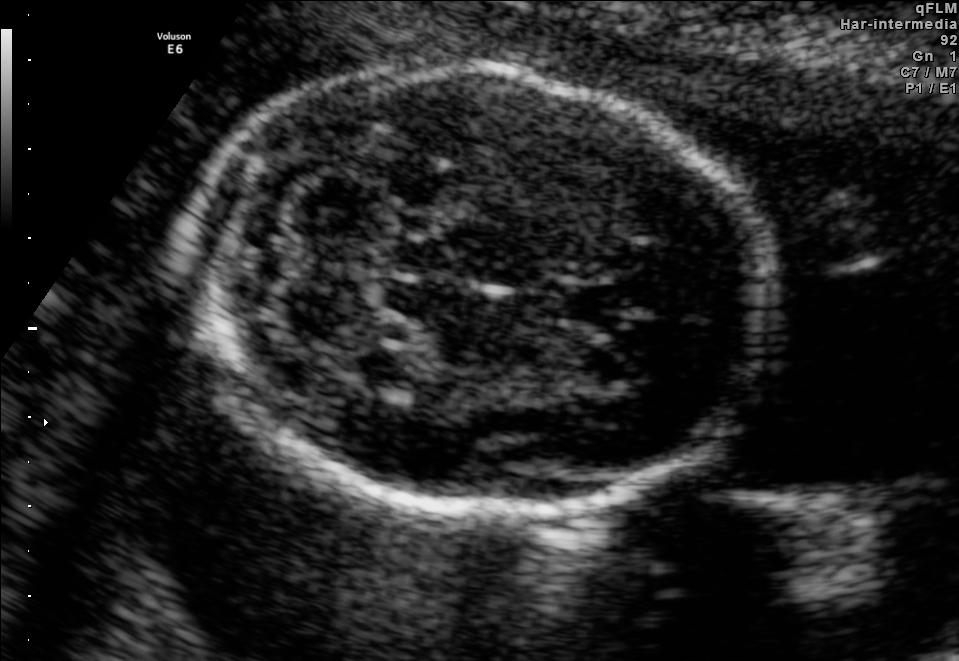
Fetal brain, trans-cerebellum plane. Locate the fetal head and, if visible, the cavum septum pellucidum (CSP) and lateral ventricle (LV). Give bounding boxes as [x1,y1,x2,y2].

Head: [191,65,772,512]
CSP: [544,279,621,329]